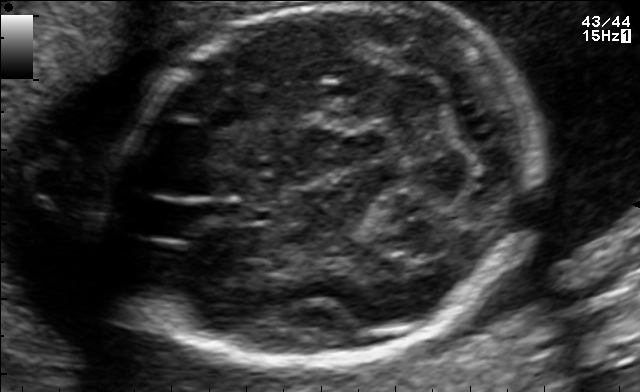
Which standard ultrasound plane is shown: fetal abdomen, fetal brain, fetal femur, fetal thorax, maternal cervix, or other? If it's fetal brain and one of the three standard brain planes (trans-thalamic, trans-cerebellum, trans-ventricular), name which.

Fetal brain (trans-cerebellum plane)